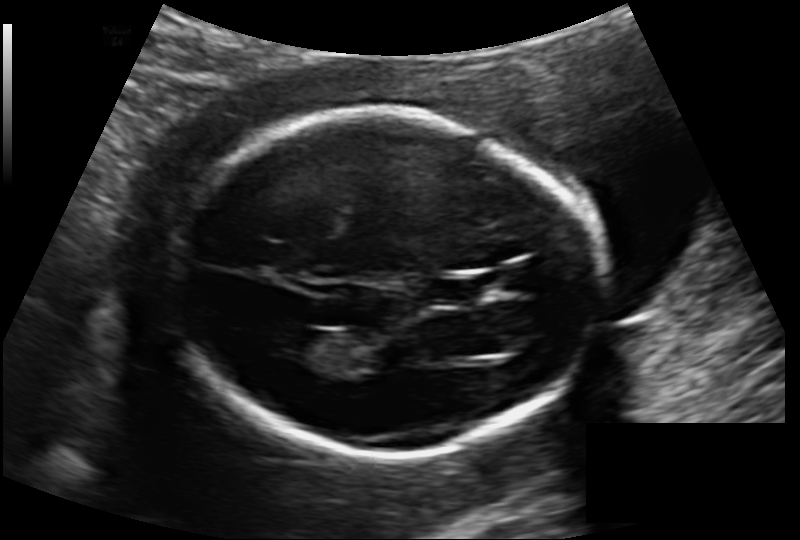
In this fetal head ultrasound, give the bounding box of the lateral ventricle. Image width: 106.3 mm.

[265,322,331,366]